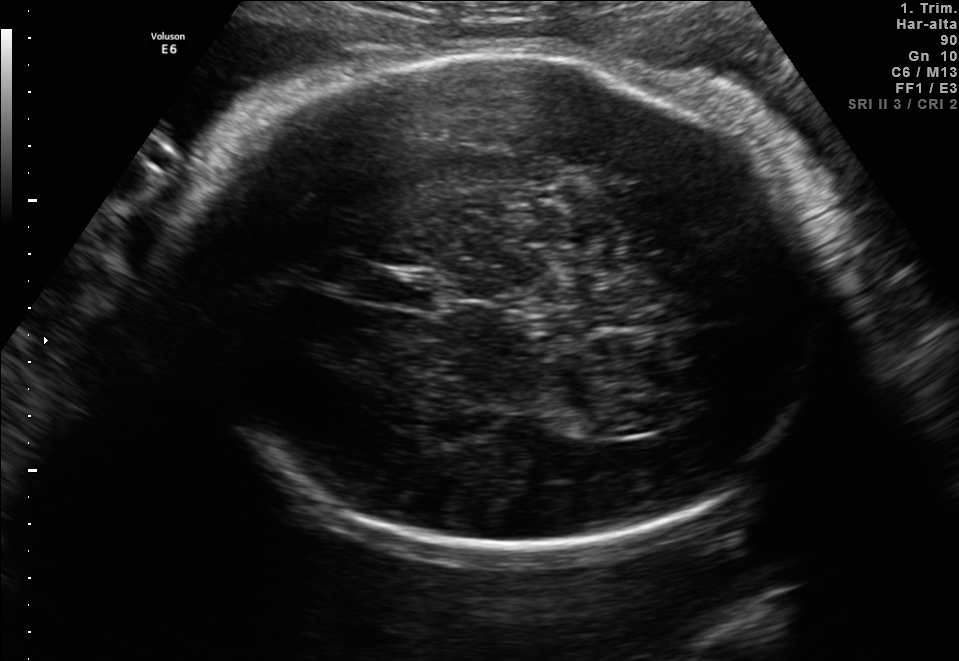
Fetal brain, trans-thalamic plane. Where is the lateral ventricle?

Lateral ventricle bounding box: [586,402,661,441]